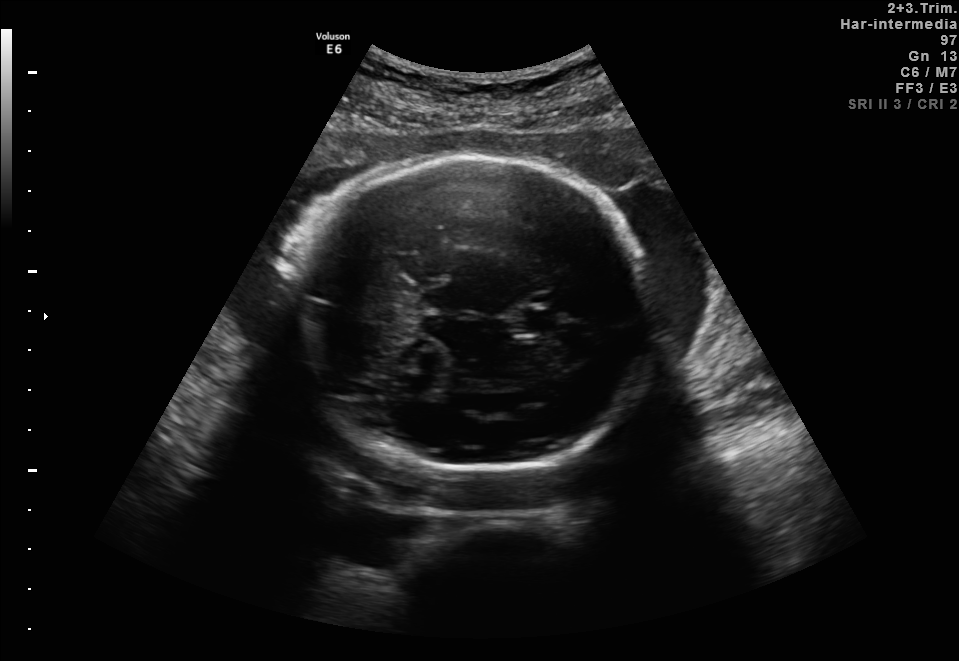
Fetal brain, trans-thalamic plane. Locate the cavum septum pellucidum.

CSP: [522,308,558,332]